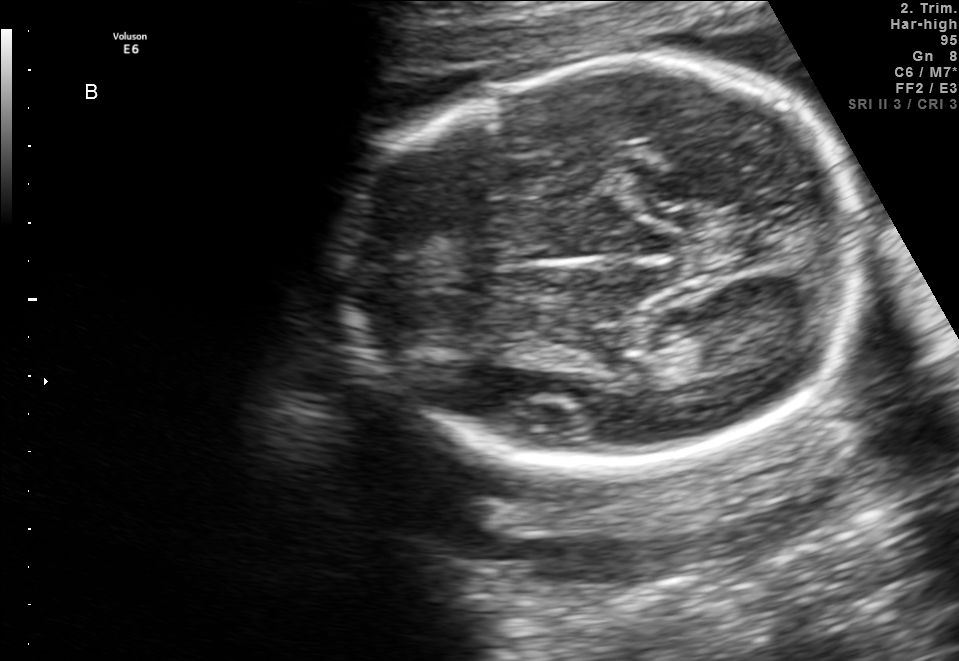
In this fetal brain, trans-thalamic plane, give bounding boxes for the head outline, cavum septum pellucidum (CSP), and lateral ventricle (LV), where visible.

Head: [333,66,870,463]
Lateral ventricle: [651,308,757,383]